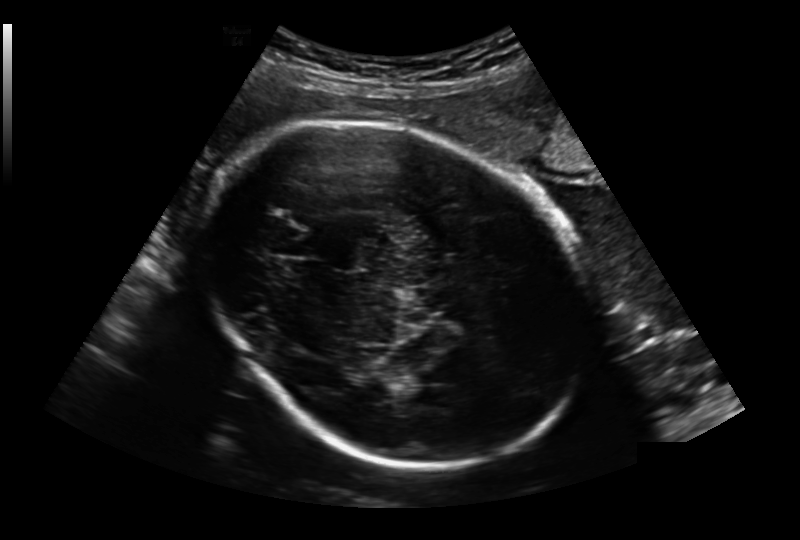
Estimate the fetal head circumference from this 2D ultrasound. Image width: 188.7 mm.

Head circumference: 272.9 mm.